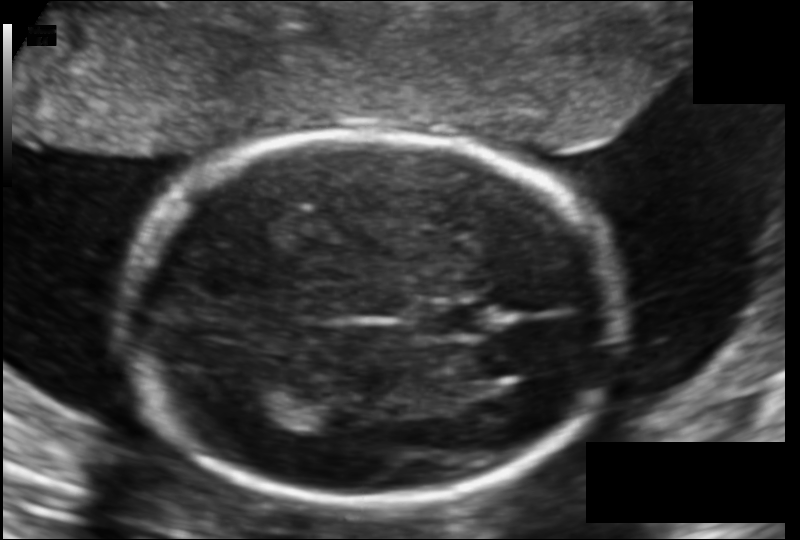
In this fetal head ultrasound, give the bounding box of the fetal head. Image width: 98.4 mm.

[125,134,618,506]